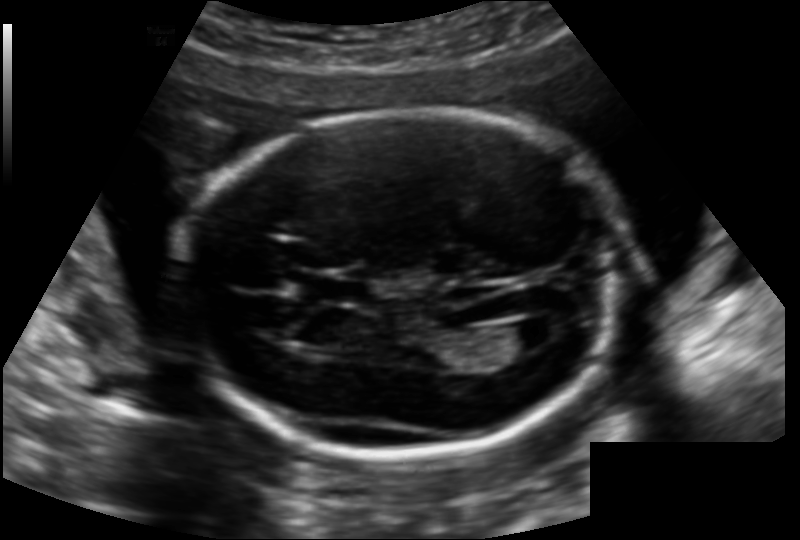
Fetal head ultrasound. Image width: 113.4 mm. Where is the lateral ventricle?

Lateral ventricle bounding box: [497,313,556,357]